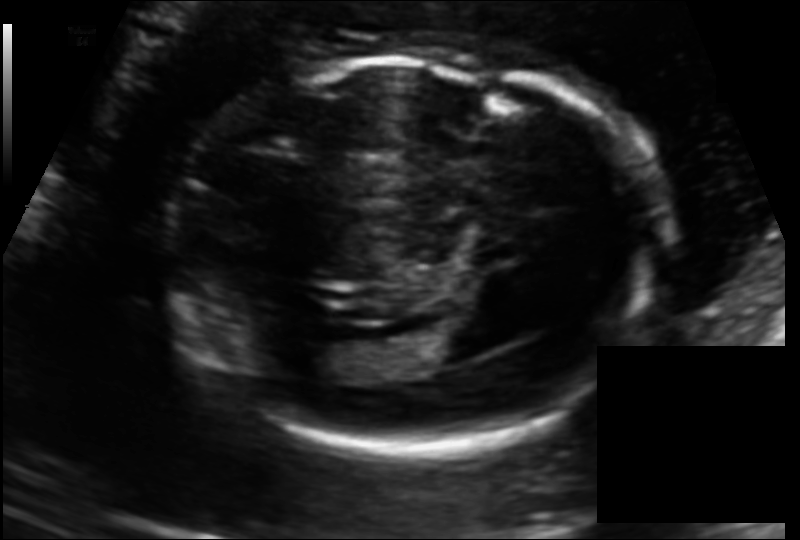
Fetal head ultrasound. Image width: 100.0 mm. Locate the fetal head.

Head: [169,60,653,450]